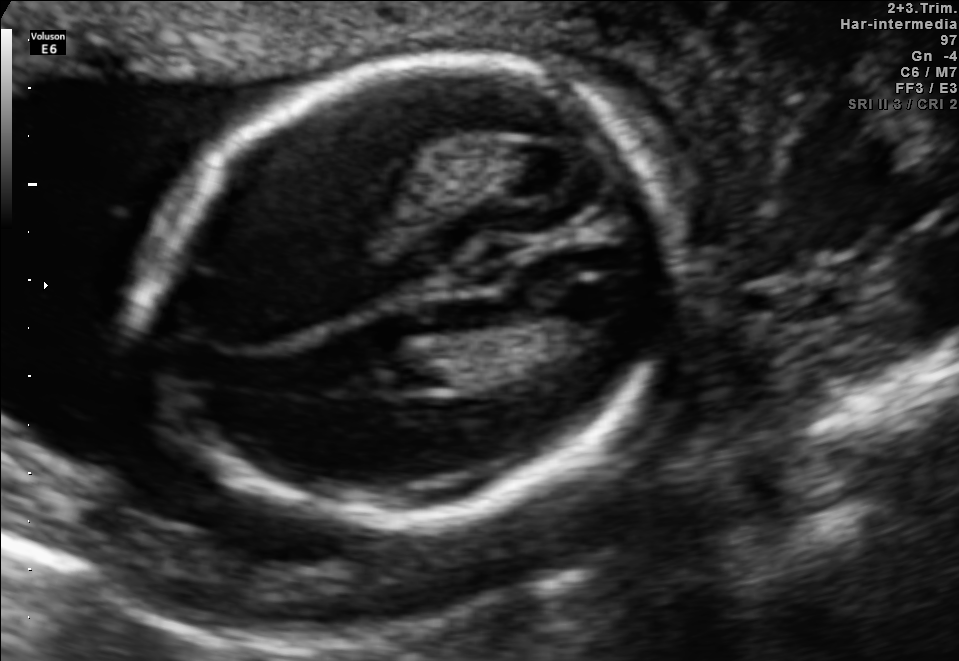
In this fetal brain, trans-thalamic plane, give bounding boxes for the head outline, cavum septum pellucidum (CSP), and lateral ventricle (LV), where visible.

Head: [140,63,677,526]